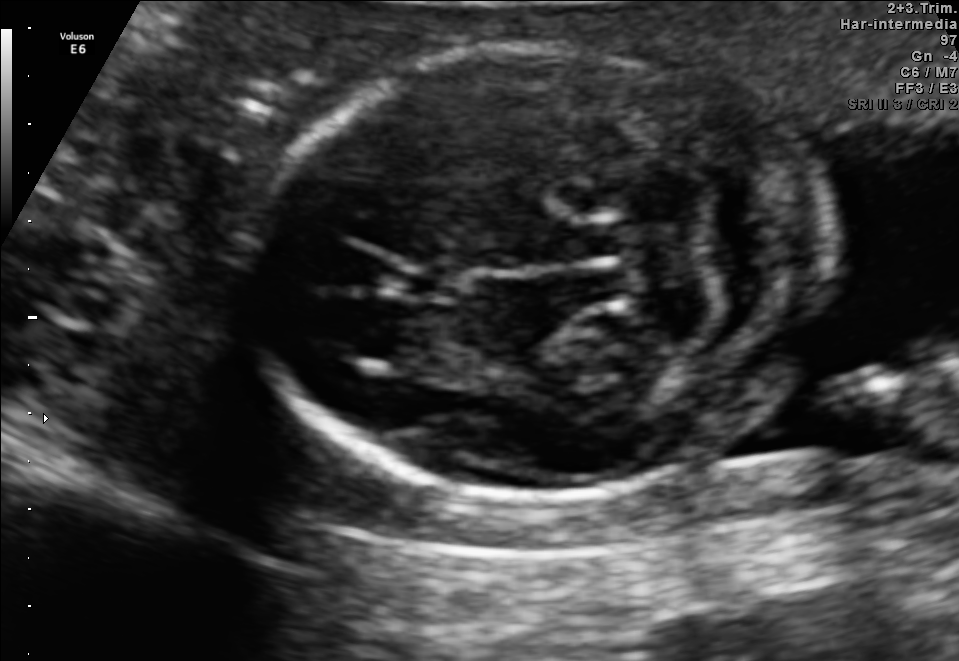
In this fetal brain, trans-cerebellum plane, give the bounding box of the cavum septum pellucidum.

[400,263,461,301]